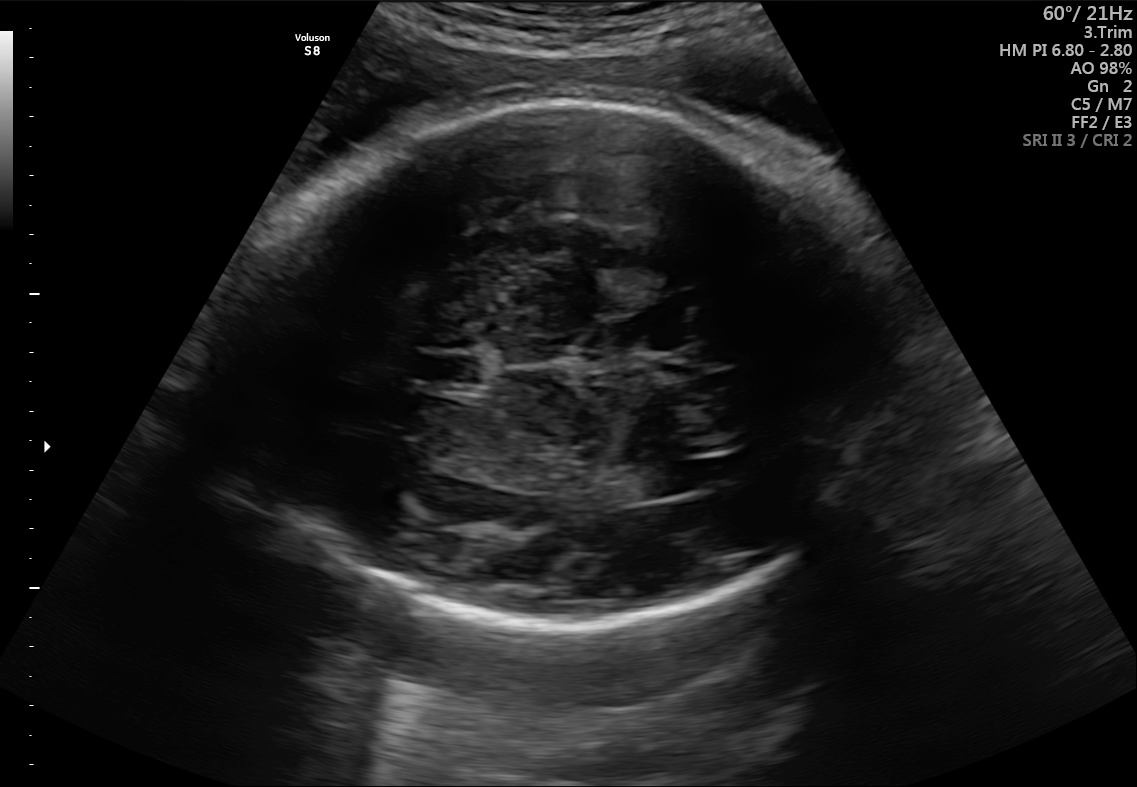
In this fetal brain, trans-ventricular plane, give bounding boxes for the head outline, cavum septum pellucidum (CSP), and lateral ventricle (LV), where visible.

Head: [218,94,914,633]
CSP: [423,354,481,384]
Lateral ventricle: [637,457,702,501]